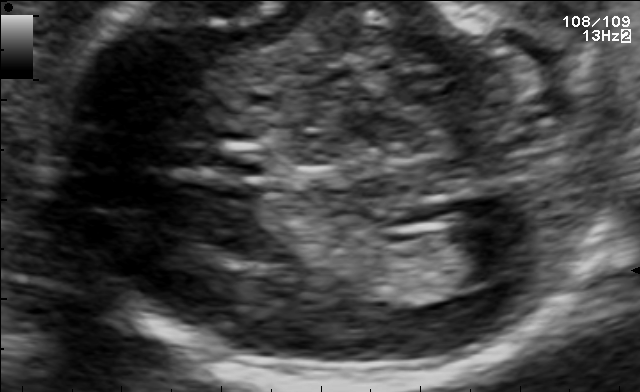
Fetal brain, trans-ventricular plane. Where is the lateral ventricle?

Lateral ventricle bounding box: [440,209,552,288]